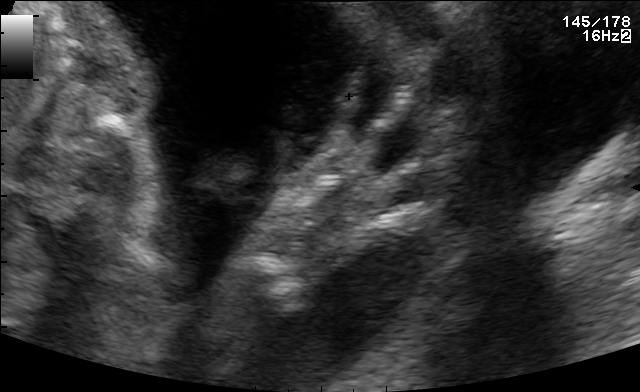
Classify this ultrasound image as one of these — fetal abdomen, fetal brain, fetal femur, fetal thorax, maternal cervix, or other. If it's fetal brain and one of the three standard brain planes (trans-thalamic, trans-cerebellum, trans-ventricular), name which.

Other